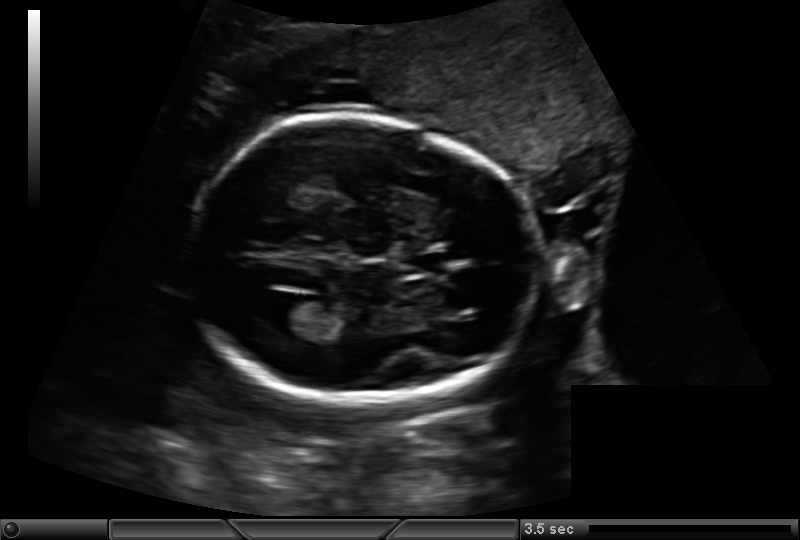
Fetal head ultrasound. Image width: 126.8 mm. Locate the fetal head.

Head: [189,117,540,402]